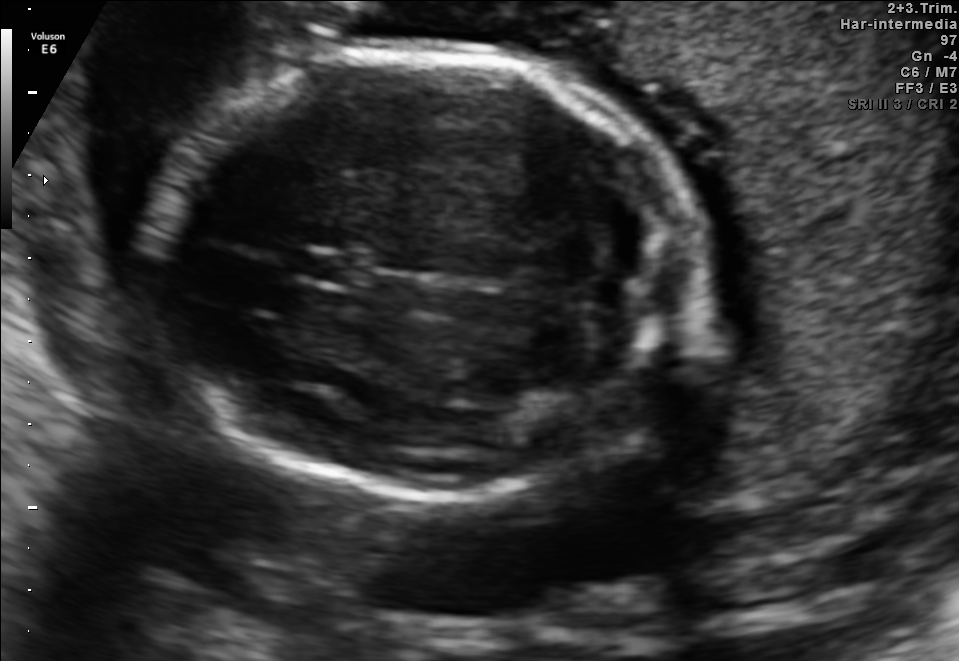
Fetal brain, trans-cerebellum plane. Where is the fetal head?

Head bounding box: [154,49,701,496]